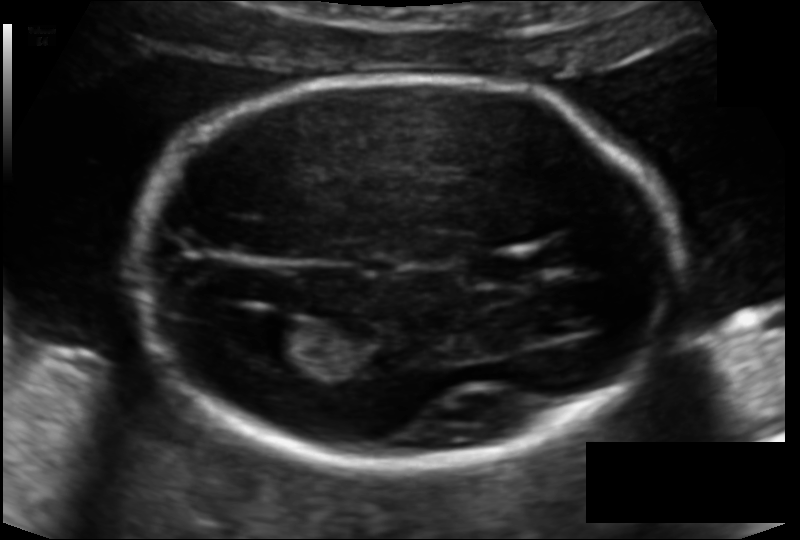
What is the fetal head circumference? Image width is 95.2 mm.

176.7 mm